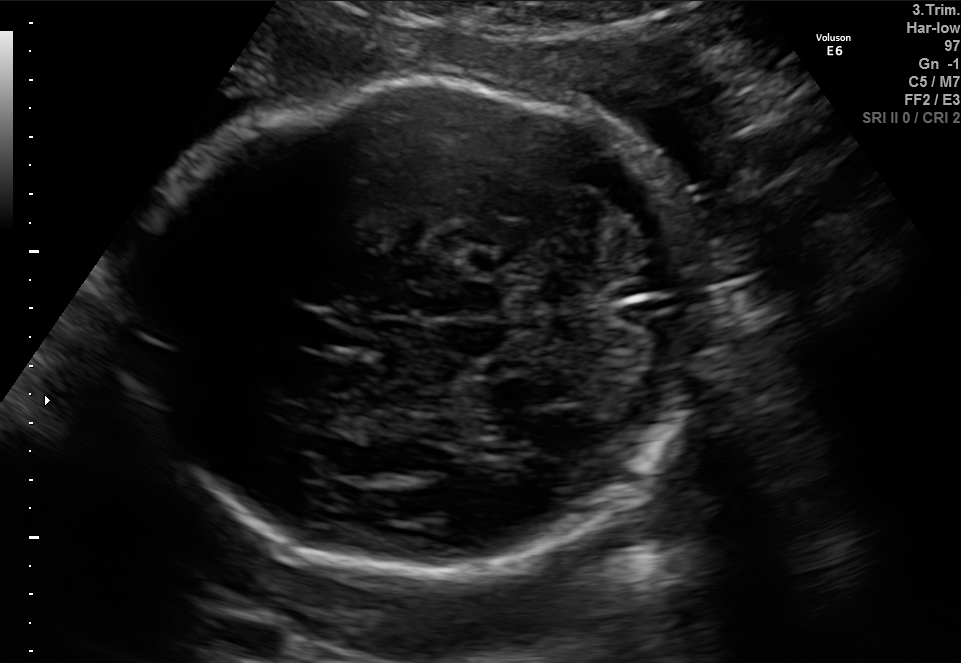
This is a 2D ultrasound frame. Does it show fetal abdomen, fetal brain, fetal femur, fetal thorax, maternal cervix, or other? If it's fetal brain and one of the three standard brain planes (trans-thalamic, trans-cerebellum, trans-ventricular), name which.

Fetal brain (trans-cerebellum plane)